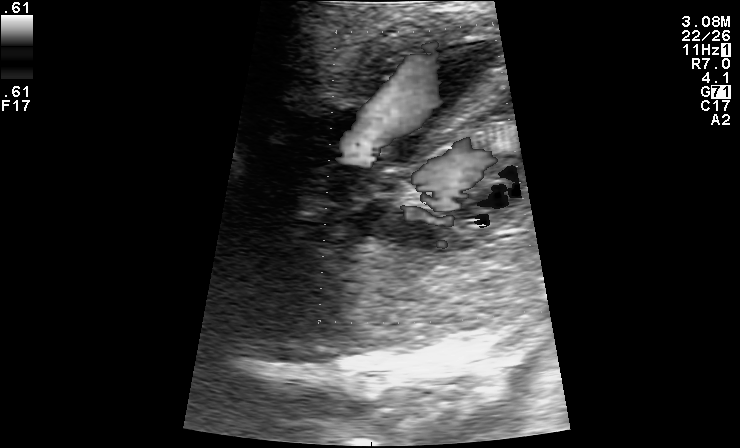
Classify this ultrasound image as one of these — fetal abdomen, fetal brain, fetal femur, fetal thorax, maternal cervix, or other. If it's fetal brain and one of the three standard brain planes (trans-thalamic, trans-cerebellum, trans-ventricular), name which.

Other